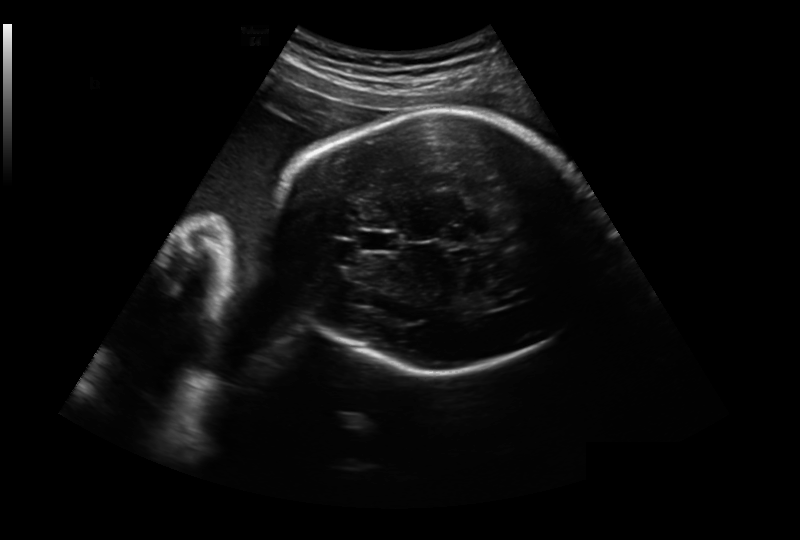
In this fetal head ultrasound, give the bounding box of the cavum septum pellucidum. Image width: 224.7 mm.

[357,228,402,255]